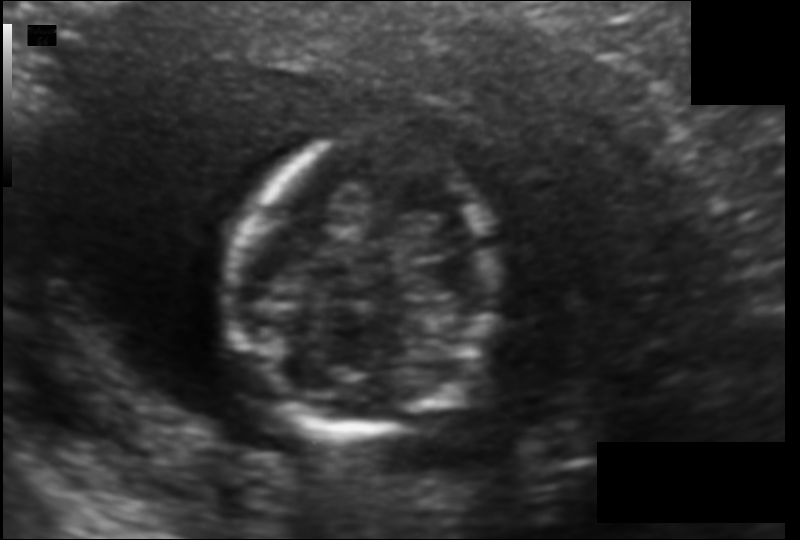
Measure the fetal head circumference shown in this ultrasound image. Image width: 83.0 mm.

Head circumference: 97.5 mm.